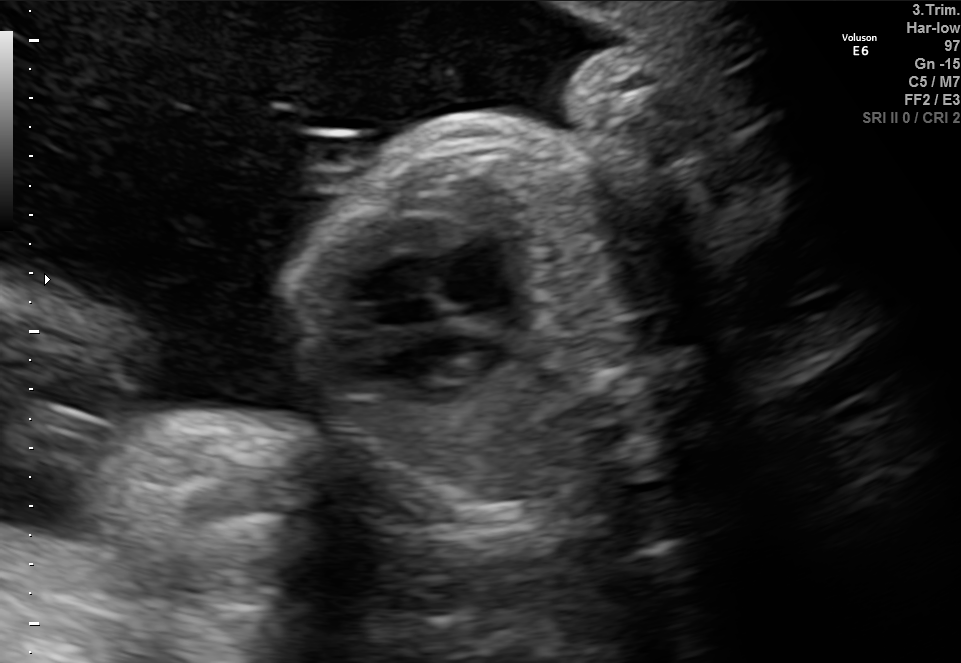
This is a 2D ultrasound frame. Does it show fetal abdomen, fetal brain, fetal femur, fetal thorax, maternal cervix, or other? If it's fetal brain and one of the three standard brain planes (trans-thalamic, trans-cerebellum, trans-ventricular), name which.

Other